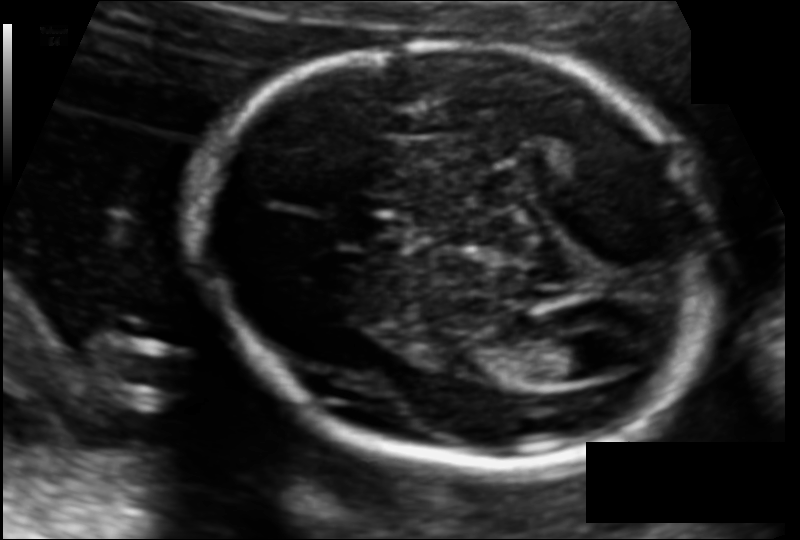
Fetal head ultrasound. Image width: 87.7 mm. Where is the fetal head?

Head bounding box: [194,42,717,458]